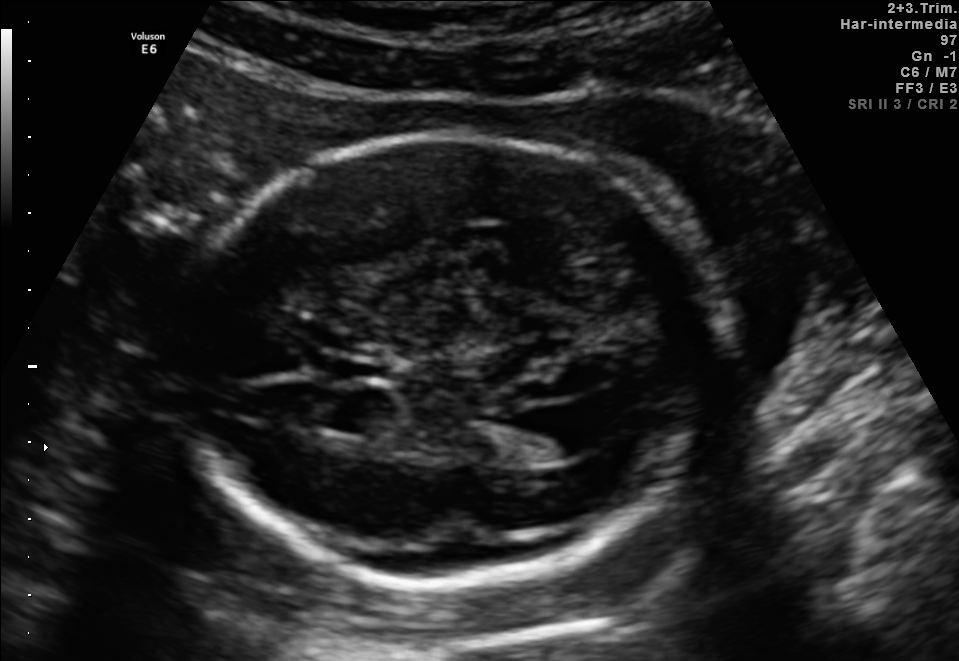
In this fetal brain, trans-ventricular plane, give the bounding box of the fetal head.

[162,127,747,598]